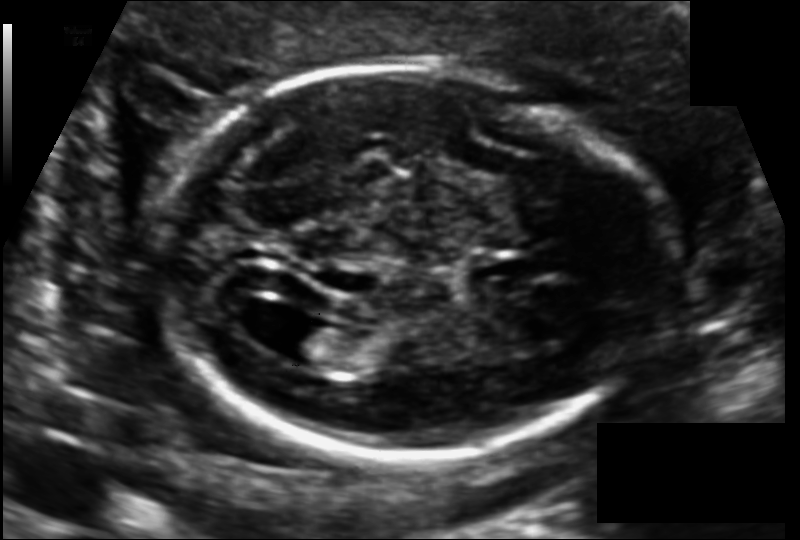
In this fetal head ultrasound, give the bounding box of the fetal head. Image width: 94.6 mm.

[157,65,668,455]